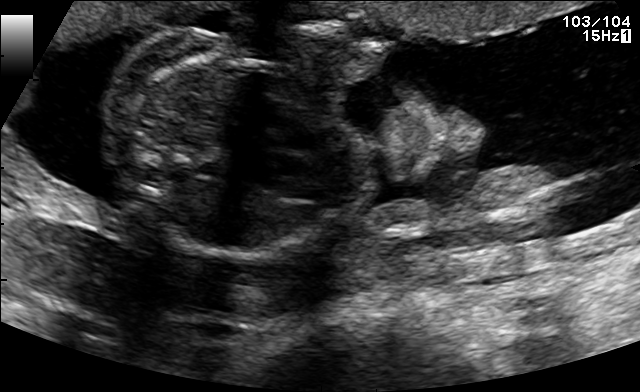
Which standard ultrasound plane is shown: fetal abdomen, fetal brain, fetal femur, fetal thorax, maternal cervix, or other? If it's fetal brain and one of the three standard brain planes (trans-thalamic, trans-cerebellum, trans-ventricular), name which.

Other